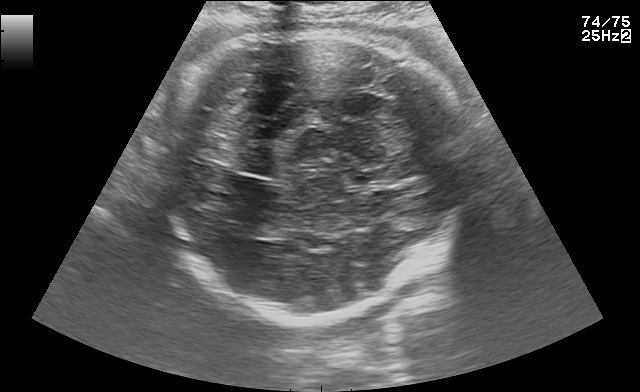
Fetal brain, trans-thalamic plane. Locate the fetal head.

Head: [158,32,468,320]